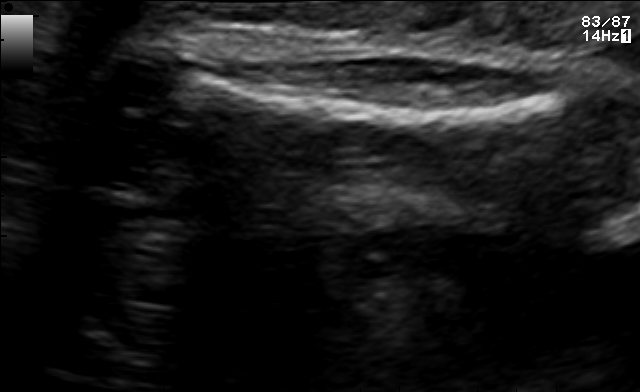
Identify the standard plane in this ultrasound image: fetal abdomen, fetal brain, fetal femur, fetal thorax, maternal cervix, or other. If it's fetal brain and one of the three standard brain planes (trans-thalamic, trans-cerebellum, trans-ventricular), name which.

Fetal femur